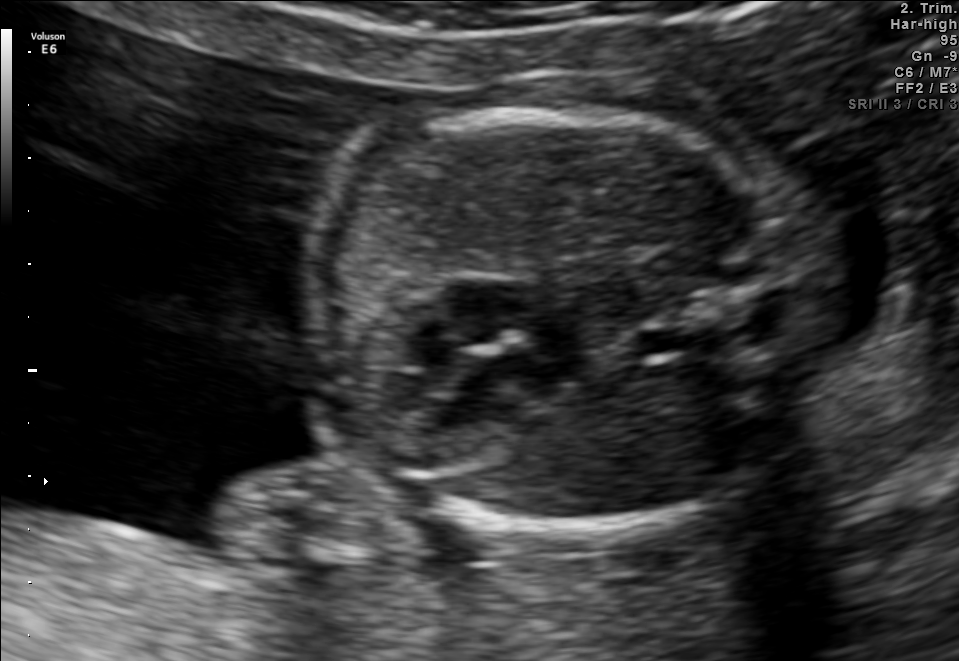
Classify this ultrasound image as one of these — fetal abdomen, fetal brain, fetal femur, fetal thorax, maternal cervix, or other. If it's fetal brain and one of the three standard brain planes (trans-thalamic, trans-cerebellum, trans-ventricular), name which.

Fetal thorax